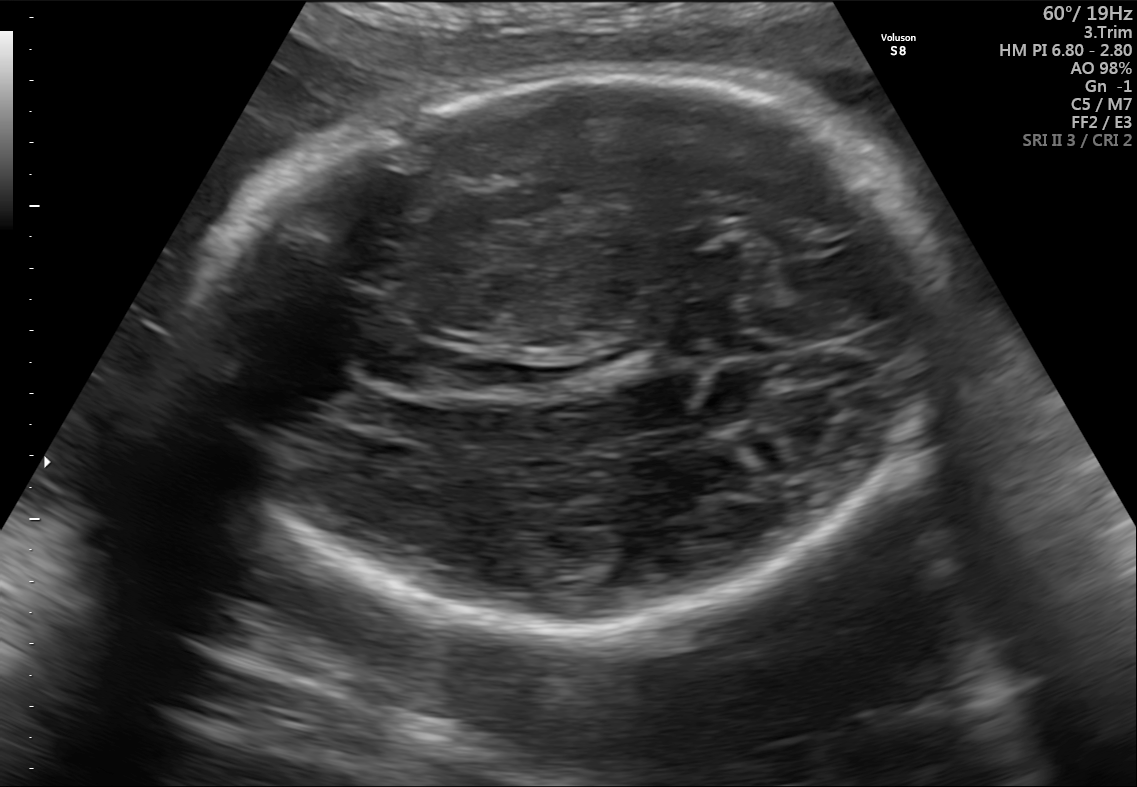
In this fetal brain, trans-thalamic plane, give the bounding box of the fetal head.

[219,79,953,639]